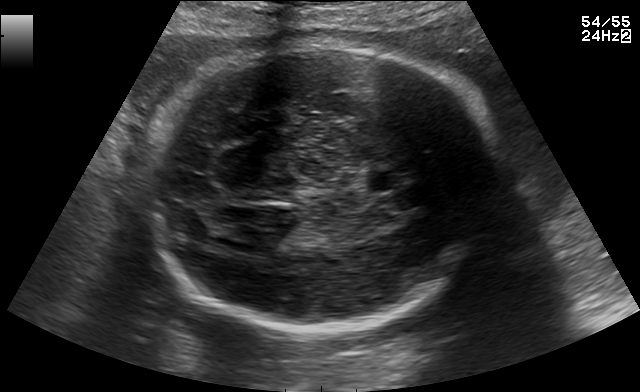
Fetal brain, trans-thalamic plane. Locate the fetal head and, if visible, the cavum septum pellucidum (CSP) and lateral ventricle (LV). Give bounding boxes as [x1,y1,x2,y2].

Head: [138,46,507,325]
CSP: [365,166,407,194]